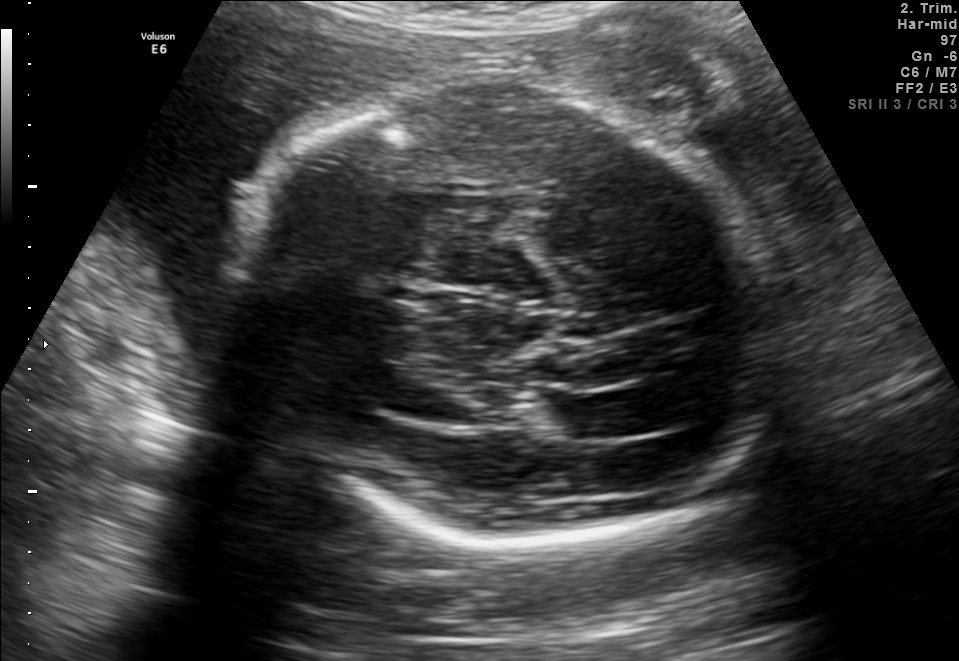
Fetal brain, trans-thalamic plane. Give [x1,y1,x2,y2] bounding boxes for each visible structure among: fetal head, CSP, LV.

Head: [221,83,786,546]
Lateral ventricle: [542,393,632,441]